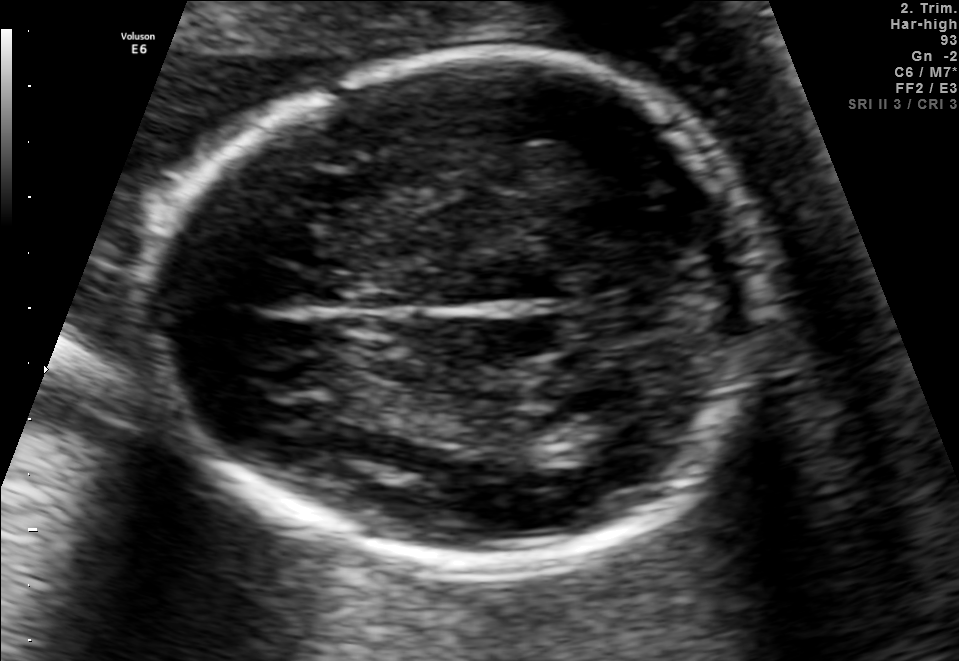
Fetal brain, trans-thalamic plane. Locate the fetal head.

Head: [153,57,768,570]